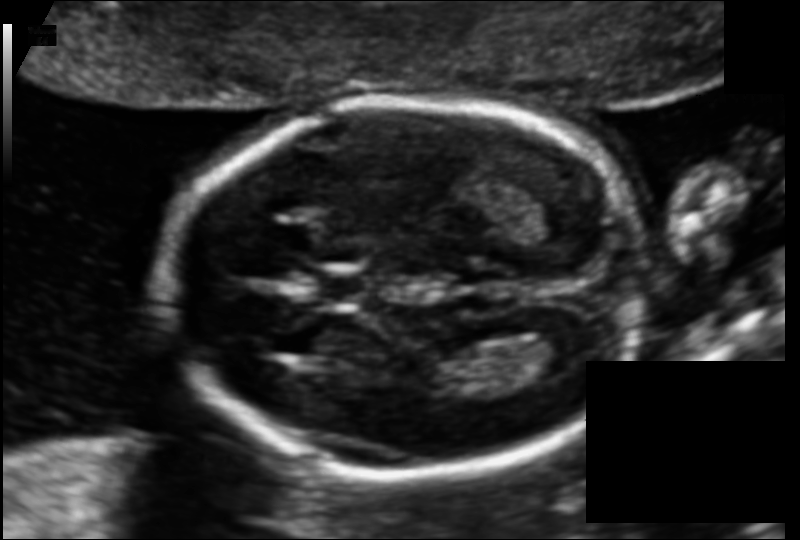
In this fetal head ultrasound, give the bounding box of the lateral ventricle. Image width: 87.9 mm.

[512,315,591,384]